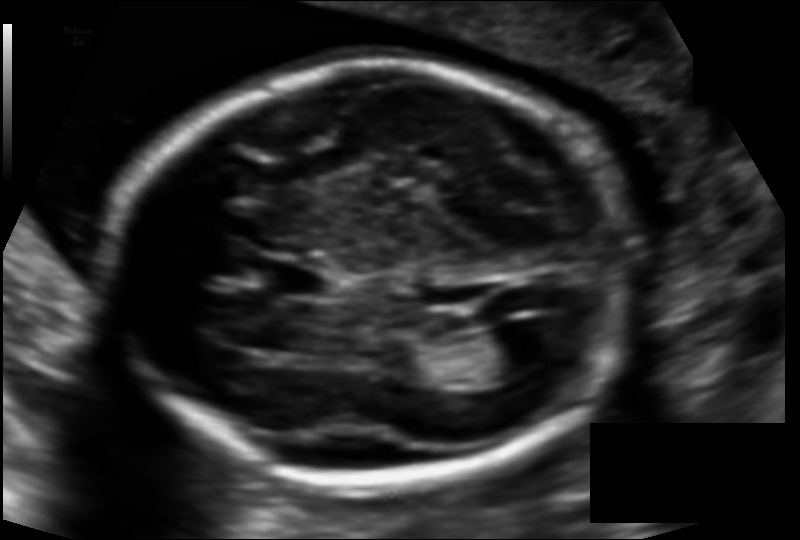
In this fetal head ultrasound, give the bounding box of the fetal head. Image width: 96.7 mm.

[110,63,626,484]